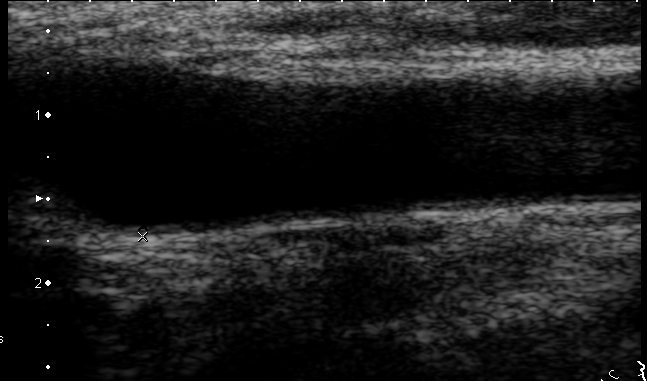
Classify this ultrasound image as one of these — fetal abdomen, fetal brain, fetal femur, fetal thorax, maternal cervix, or other. If it's fetal brain and one of the three standard brain planes (trans-thalamic, trans-cerebellum, trans-ventricular), name which.

Other